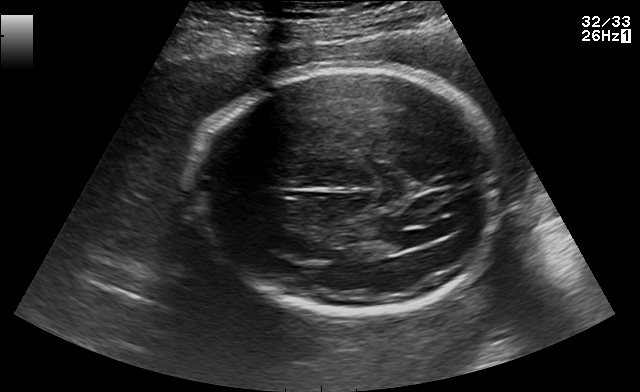
Fetal brain, trans-ventricular plane. Where is the fetal head?

Head bounding box: [191,63,507,320]